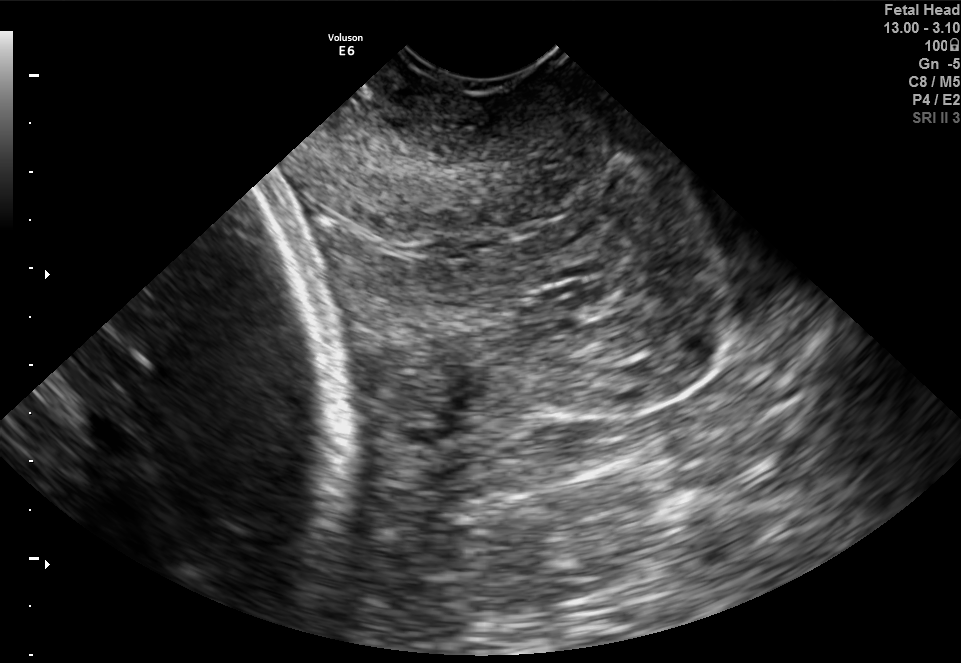
Classify this ultrasound image as one of these — fetal abdomen, fetal brain, fetal femur, fetal thorax, maternal cervix, or other. If it's fetal brain and one of the three standard brain planes (trans-thalamic, trans-cerebellum, trans-ventricular), name which.

Maternal cervix